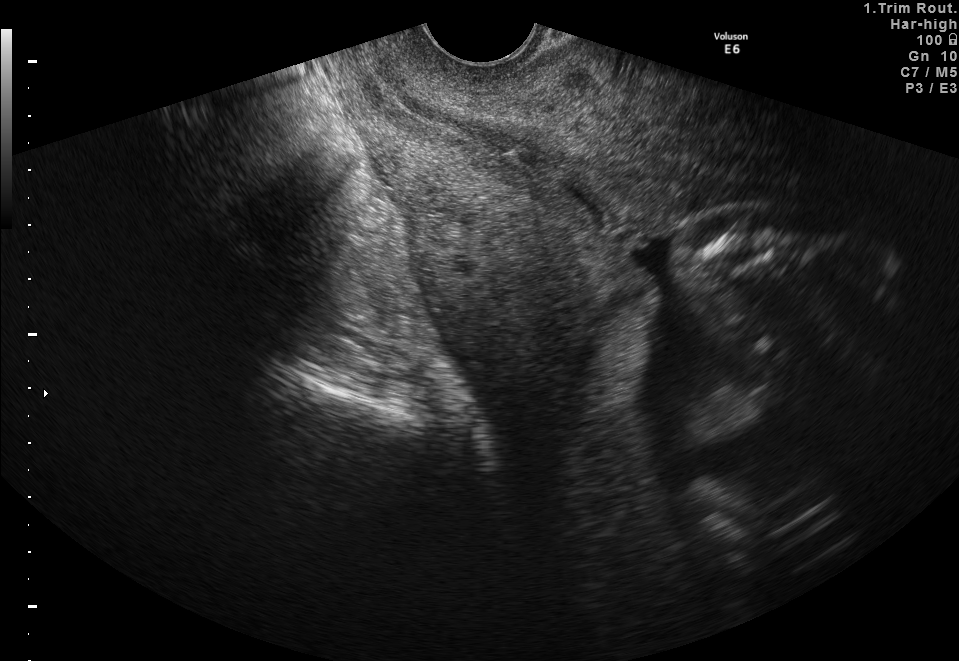
Classify this ultrasound image as one of these — fetal abdomen, fetal brain, fetal femur, fetal thorax, maternal cervix, or other. If it's fetal brain and one of the three standard brain planes (trans-thalamic, trans-cerebellum, trans-ventricular), name which.

Maternal cervix